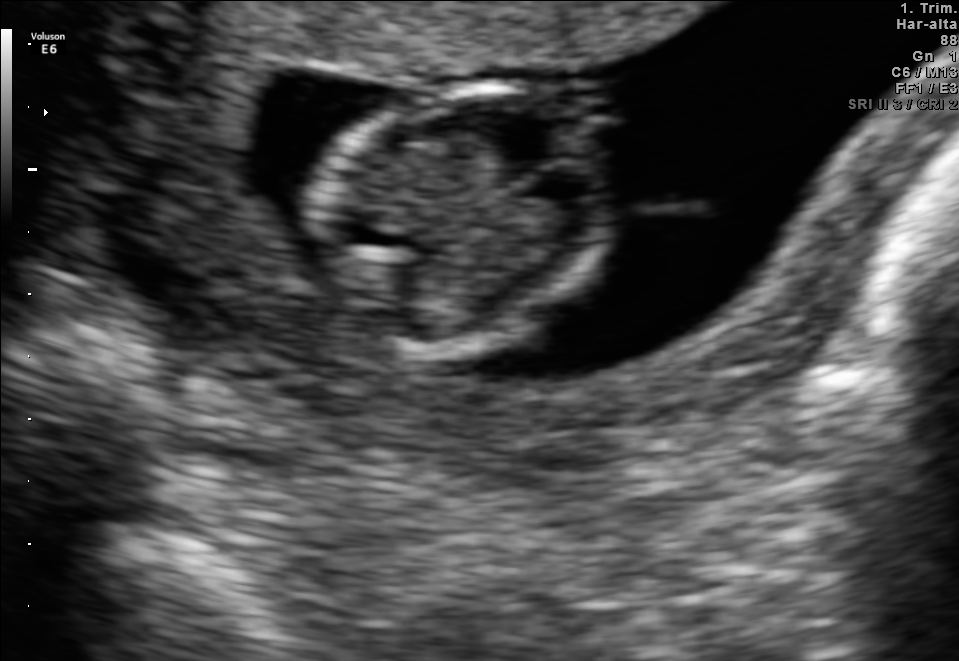
In this fetal brain, trans-thalamic plane, give the bounding box of the fetal head.

[302,87,615,348]